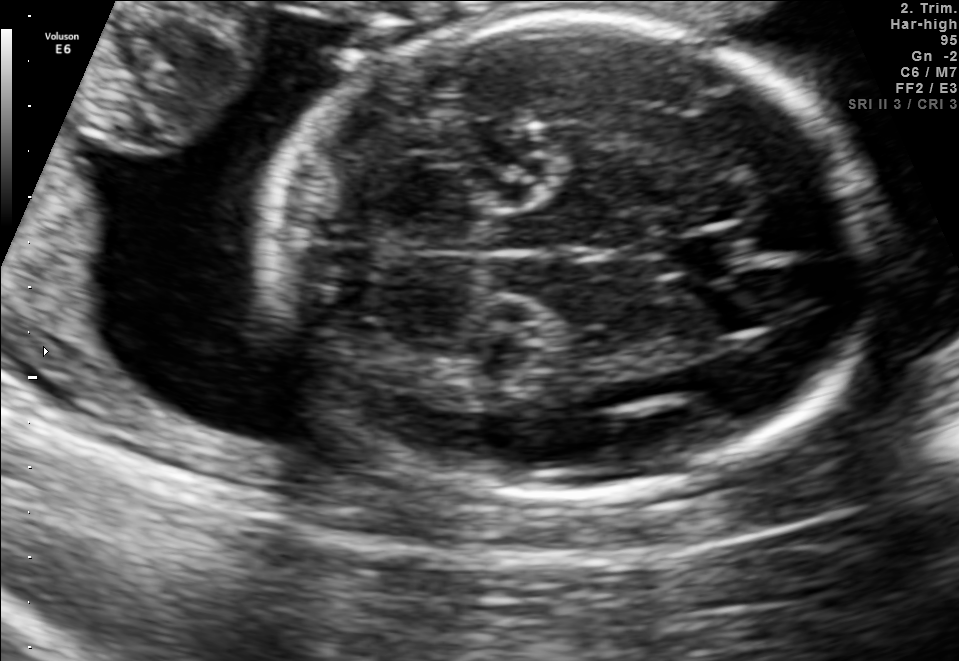
Fetal brain, trans-cerebellum plane. Locate the fetal head and, if visible, the cavum septum pellucidum (CSP) and lateral ventricle (LV). Give bounding boxes as [x1,y1,x2,y2].

Head: [264,14,865,495]
CSP: [667,219,754,289]